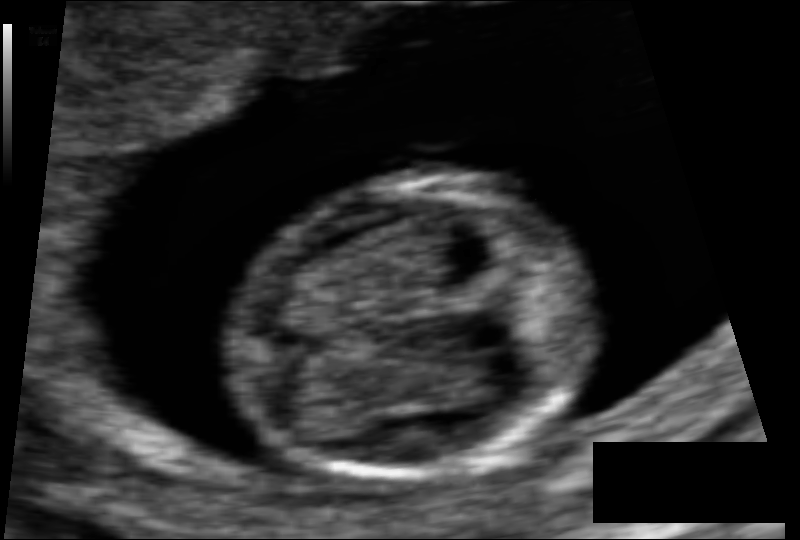
In this fetal head ultrasound, give the bounding box of the fetal head. Image width: 51.5 mm.

[229,178,598,475]